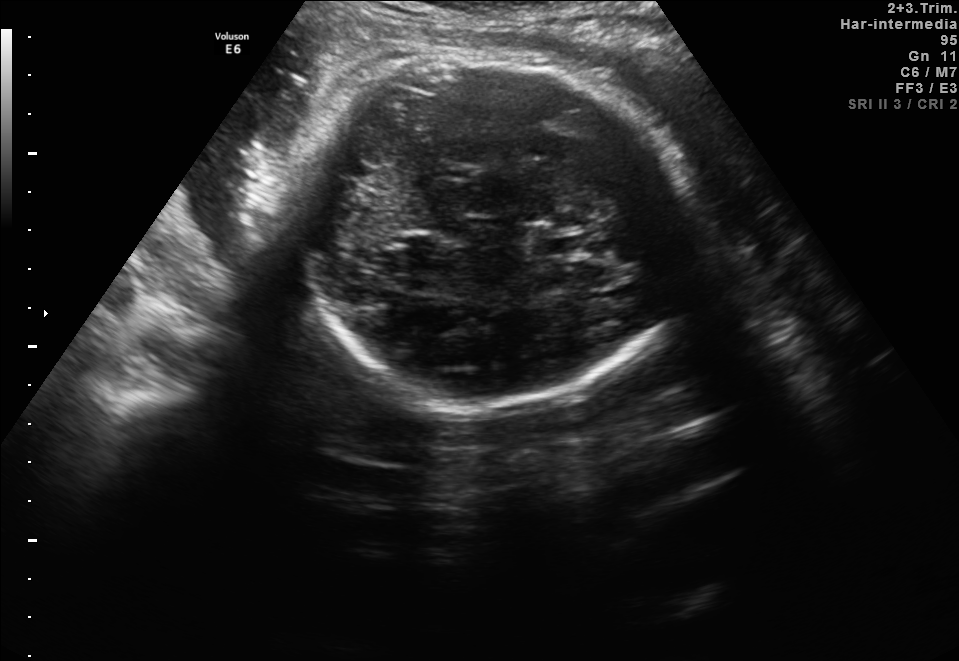
Fetal brain, trans-thalamic plane. Give [x1,y1,x2,y2] bounding boxes for each visible structure among: fetal head, CSP, LV.

Head: [296,57,695,402]
CSP: [532,233,590,257]